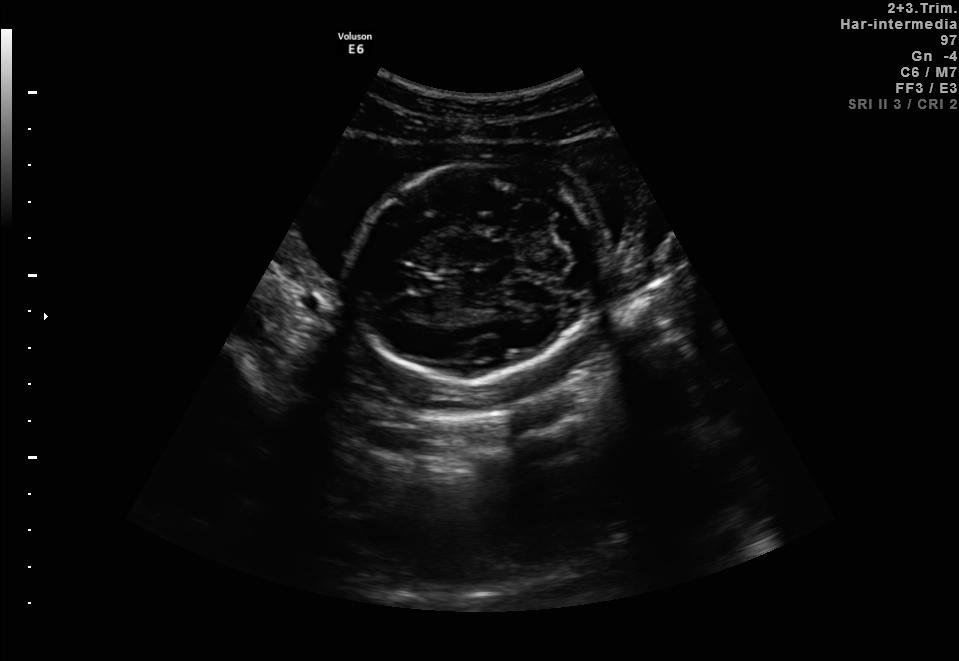
Fetal brain, trans-cerebellum plane. Locate the fetal head and, if visible, the cavum septum pellucidum (CSP) and lateral ventricle (LV). Give bounding boxes as [x1,y1,x2,y2].

Head: [349,163,602,382]